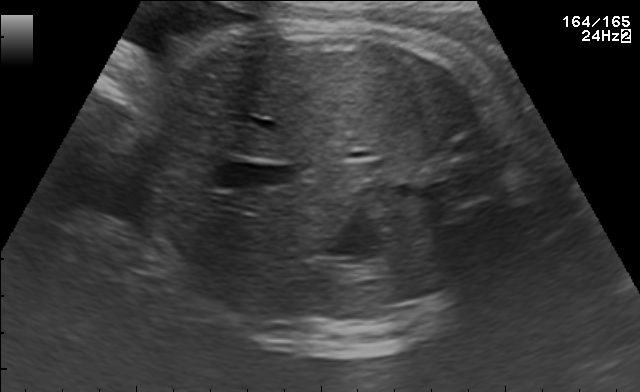
This is a 2D ultrasound frame. Does it show fetal abdomen, fetal brain, fetal femur, fetal thorax, maternal cervix, or other? If it's fetal brain and one of the three standard brain planes (trans-thalamic, trans-cerebellum, trans-ventricular), name which.

Fetal abdomen